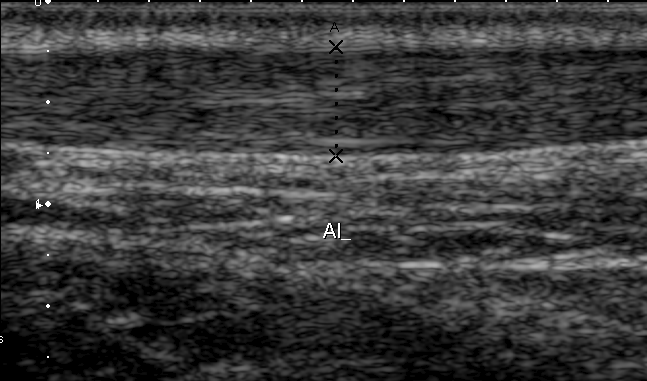
Identify the standard plane in this ultrasound image: fetal abdomen, fetal brain, fetal femur, fetal thorax, maternal cervix, or other. If it's fetal brain and one of the three standard brain planes (trans-thalamic, trans-cerebellum, trans-ventricular), name which.

Other